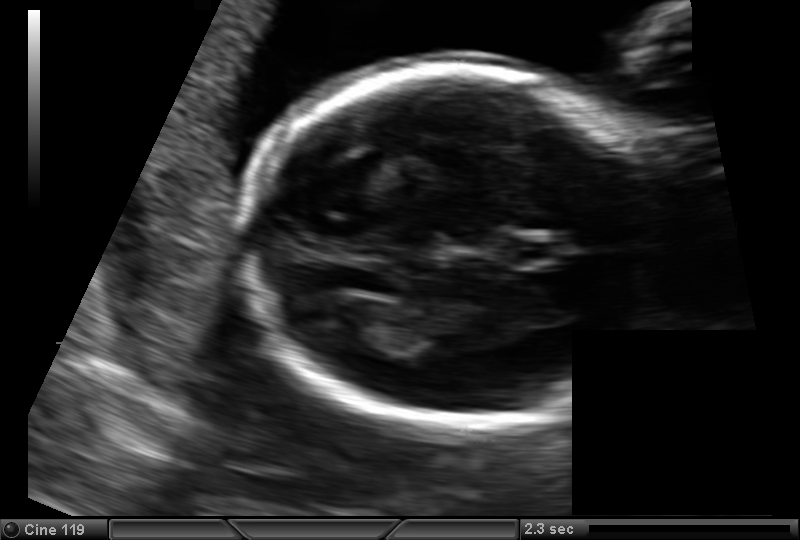
From this fetal ultrasound, estimate the head circumference (image width 103.2 mm).

Head circumference: 168.4 mm.